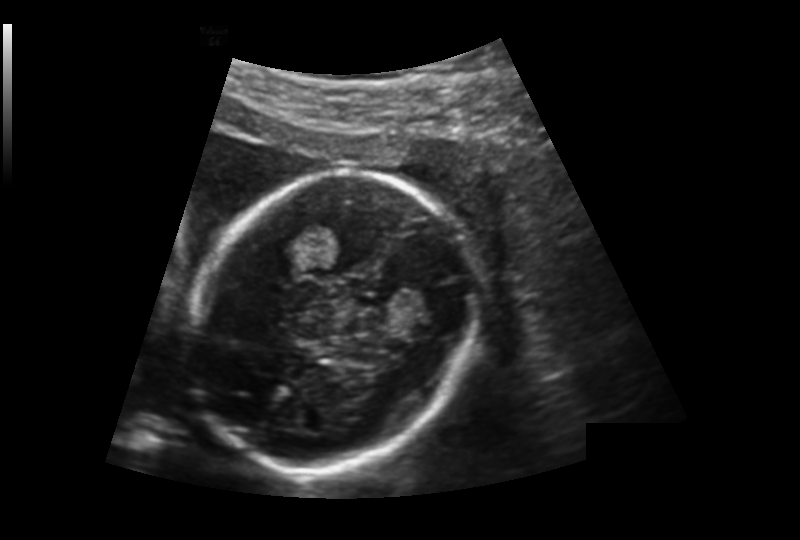
Fetal head ultrasound. Image width: 140.4 mm. Locate the fetal head and, if visible, the cavum septum pellucidum (CSP) and lateral ventricle (LV). Give bounding boxes as [x1,y1,x2,y2].

Head: [196,172,474,473]